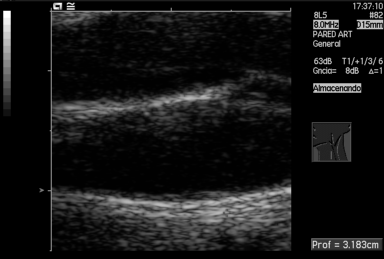
Classify this ultrasound image as one of these — fetal abdomen, fetal brain, fetal femur, fetal thorax, maternal cervix, or other. If it's fetal brain and one of the three standard brain planes (trans-thalamic, trans-cerebellum, trans-ventricular), name which.

Other